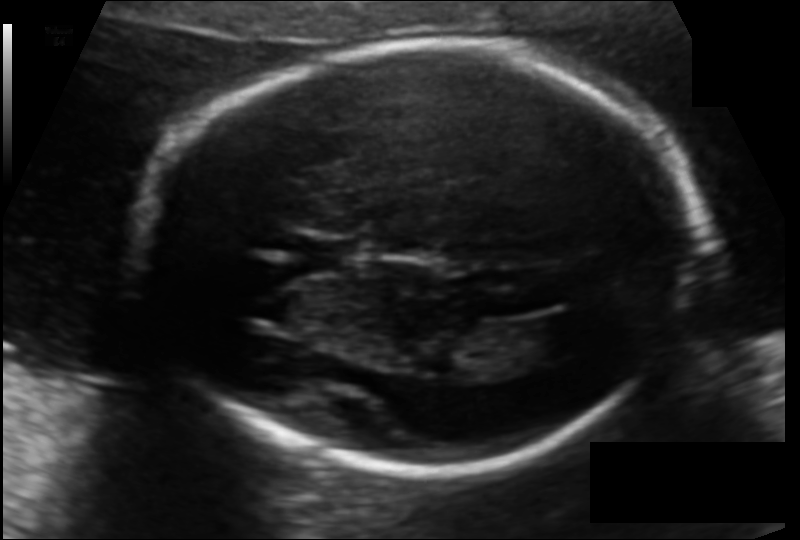
Fetal head ultrasound. Image width: 97.4 mm. Locate the cavum septum pellucidum.

CSP: [302,236,360,274]